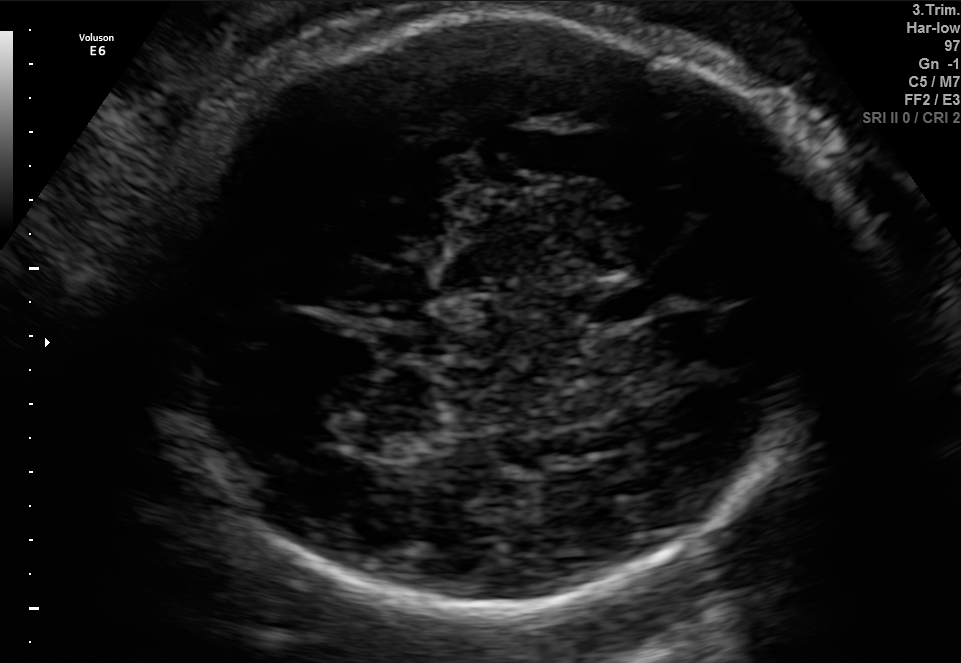
Which standard ultrasound plane is shown: fetal abdomen, fetal brain, fetal femur, fetal thorax, maternal cervix, or other? If it's fetal brain and one of the three standard brain planes (trans-thalamic, trans-cerebellum, trans-ventricular), name which.

Fetal brain (trans-thalamic plane)